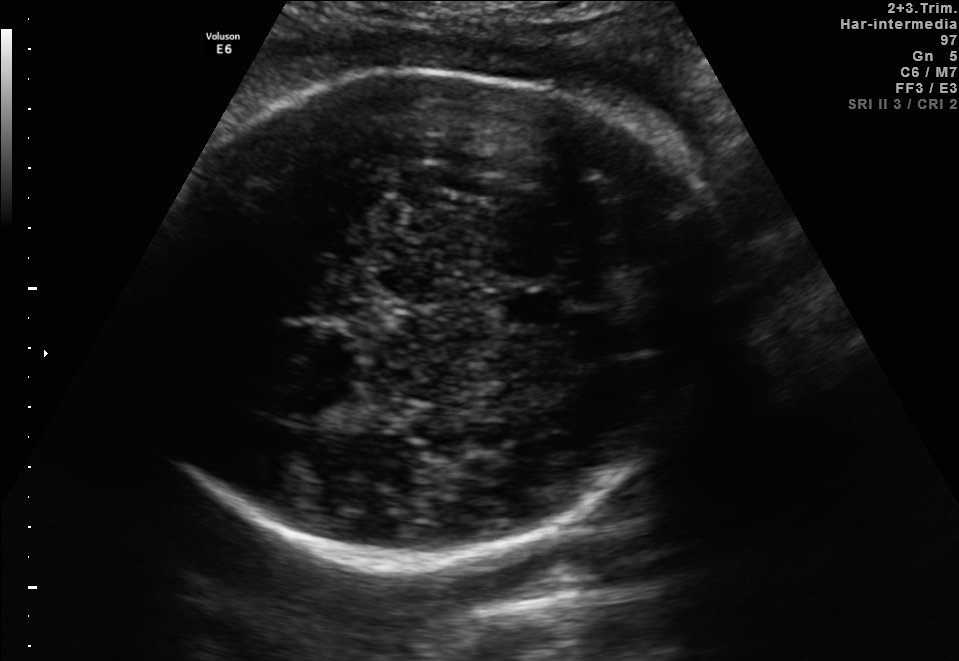
Fetal brain, trans-thalamic plane. Give [x1,y1,x2,y2] bounding boxes for each visible structure among: fetal head, CSP, LV.

Head: [139,75,726,572]
CSP: [497,286,564,330]
Lateral ventricle: [257,364,352,434]